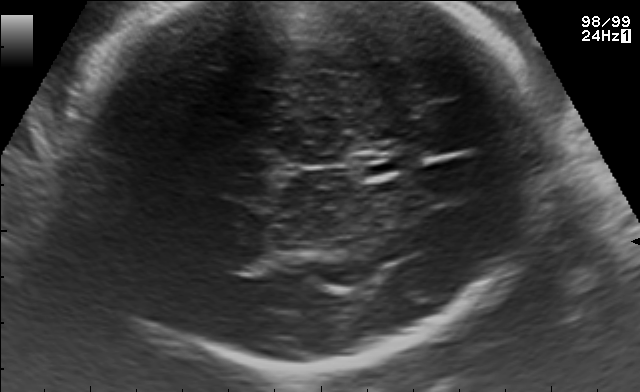
In this fetal brain, trans-thalamic plane, give the bounding box of the cavum septum pellucidum.

[356,152,406,178]